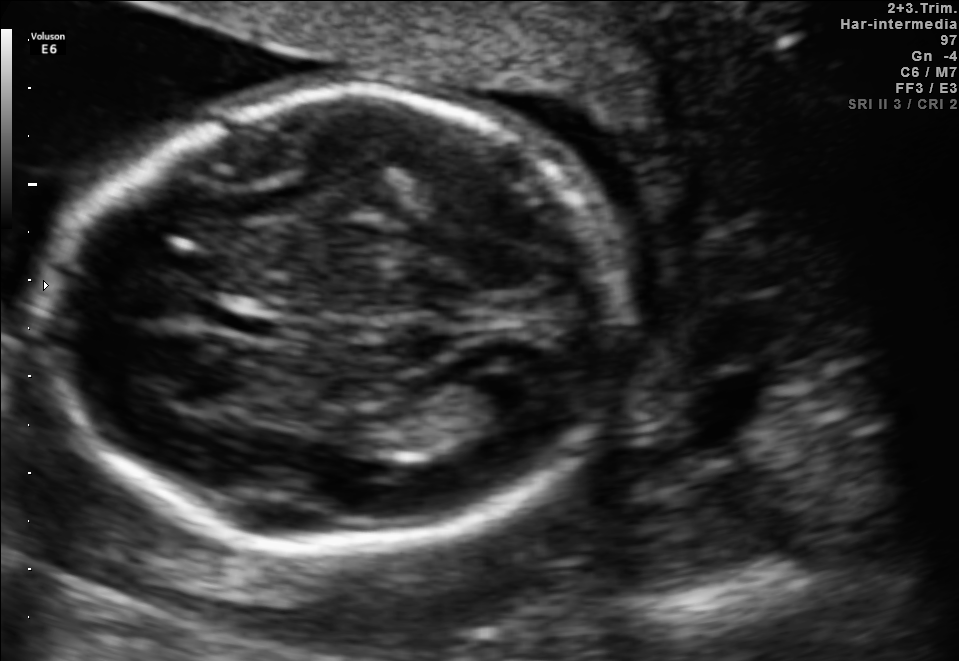
Fetal brain, trans-ventricular plane. Locate the fetal head and, if visible, the cavum septum pellucidum (CSP) and lateral ventricle (LV). Give bounding boxes as [x1,y1,x2,y2].

Head: [41,81,646,560]
CSP: [213,307,280,341]
Lateral ventricle: [453,340,556,431]